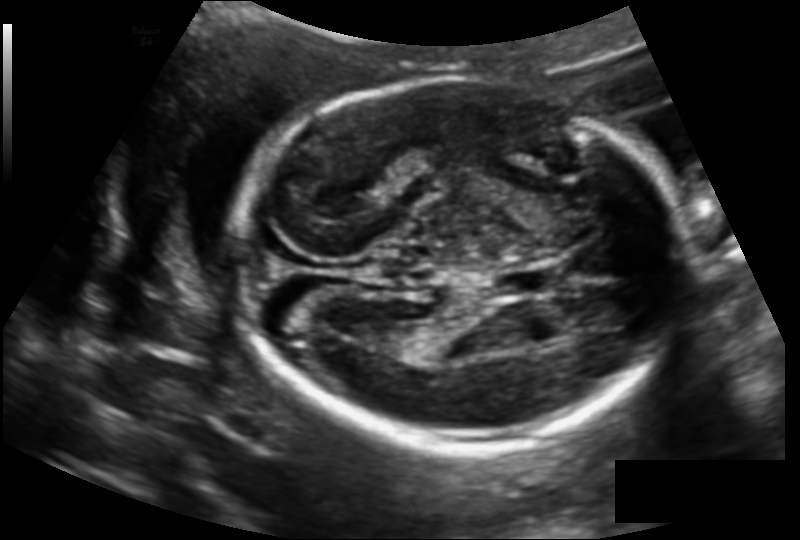
In this fetal head ultrasound, give bounding boxes for the head outline, cavum septum pellucidum (CSP), and lateral ventricle (LV), where visible. Image width: 116.1 mm.

Head: [236,78,682,448]
CSP: [488,263,559,302]